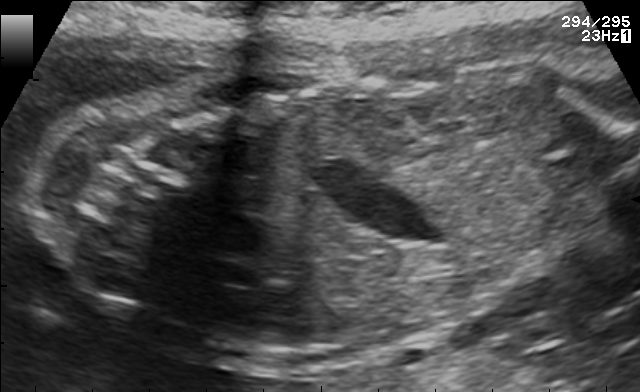
Which standard ultrasound plane is shown: fetal abdomen, fetal brain, fetal femur, fetal thorax, maternal cervix, or other? If it's fetal brain and one of the three standard brain planes (trans-thalamic, trans-cerebellum, trans-ventricular), name which.

Other